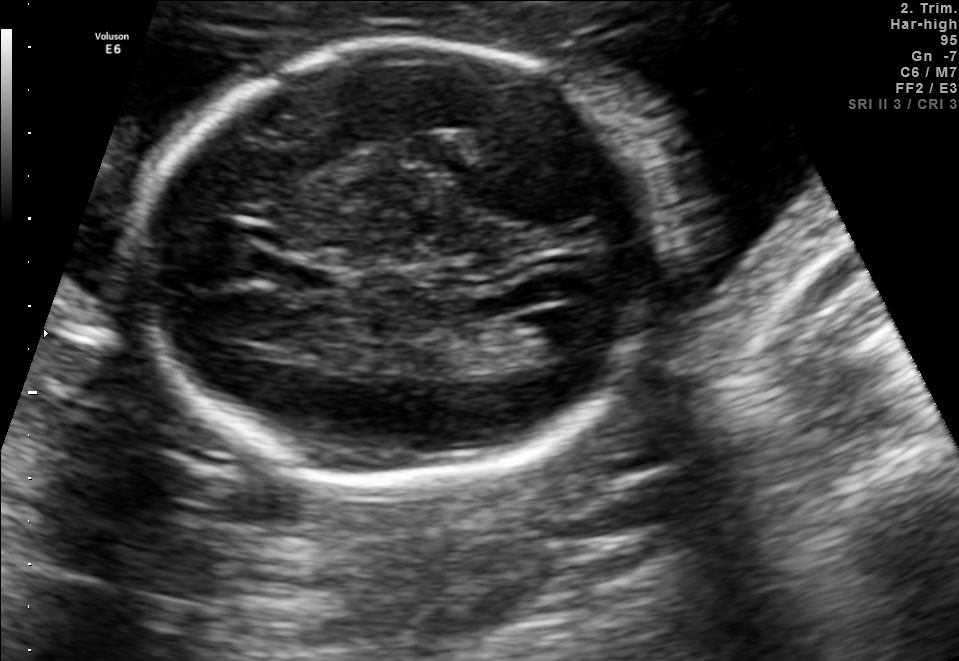
In this fetal brain, trans-ventricular plane, give bounding boxes for the head outline, cavum septum pellucidum (CSP), and lateral ventricle (LV), where visible.

Head: [122,33,687,488]
CSP: [297,270,332,289]
Lateral ventricle: [519,298,614,362]